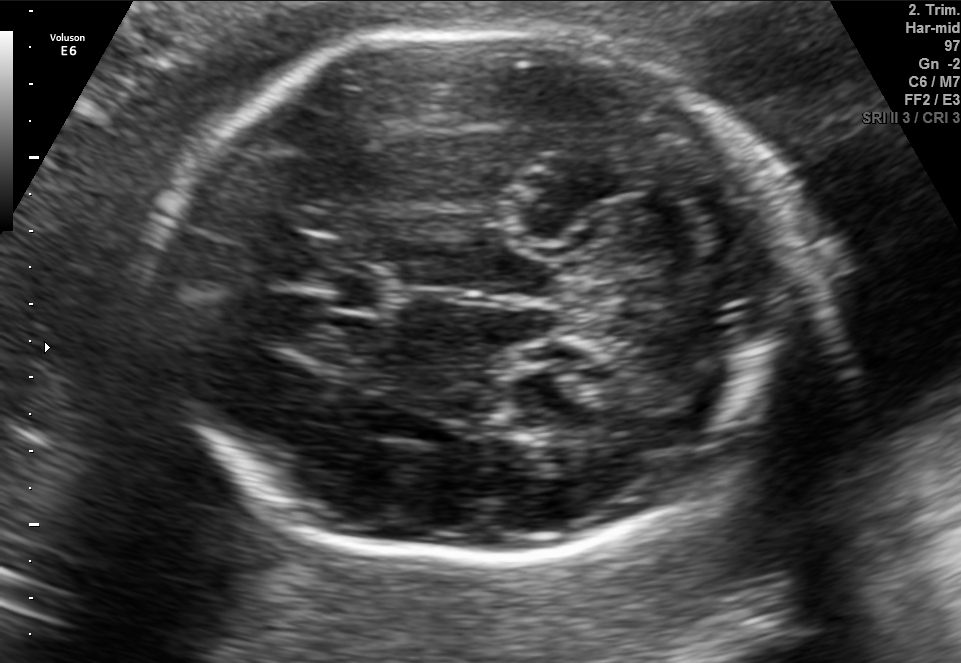
In this fetal brain, trans-cerebellum plane, give the bounding box of the fetal head.

[163,33,784,564]